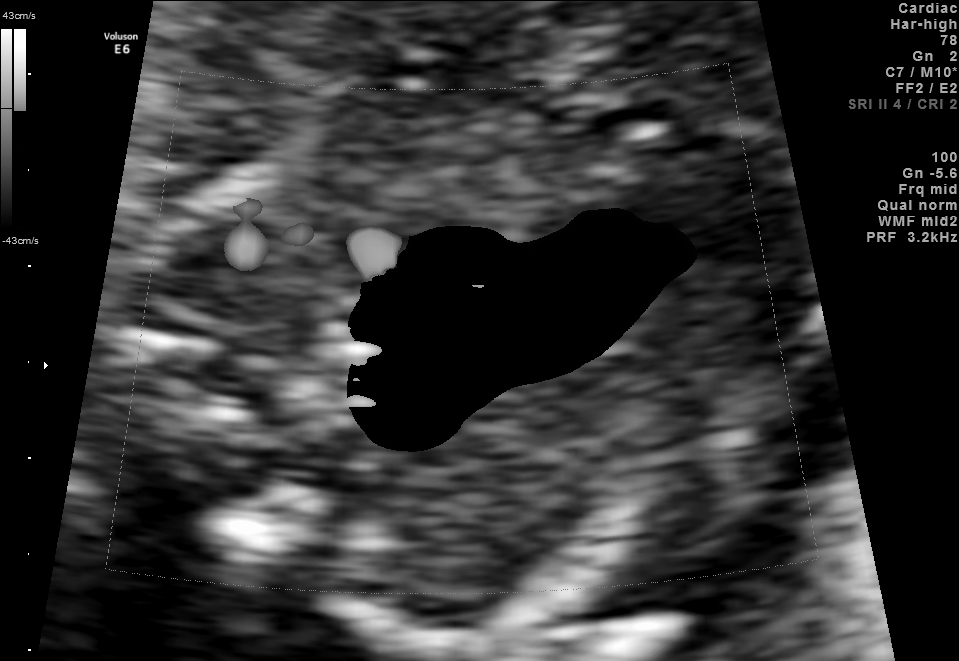
This is a 2D ultrasound frame. Does it show fetal abdomen, fetal brain, fetal femur, fetal thorax, maternal cervix, or other? If it's fetal brain and one of the three standard brain planes (trans-thalamic, trans-cerebellum, trans-ventricular), name which.

Other